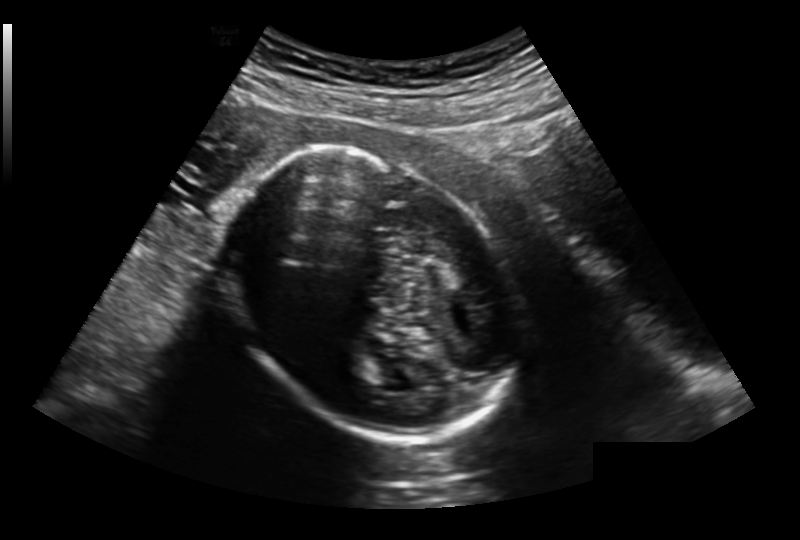
In this fetal head ultrasound, give bounding boxes for the head outline, cavum septum pellucidum (CSP), and lateral ventricle (LV), where visible. Image width: 170.5 mm.

Head: [234,145,516,444]